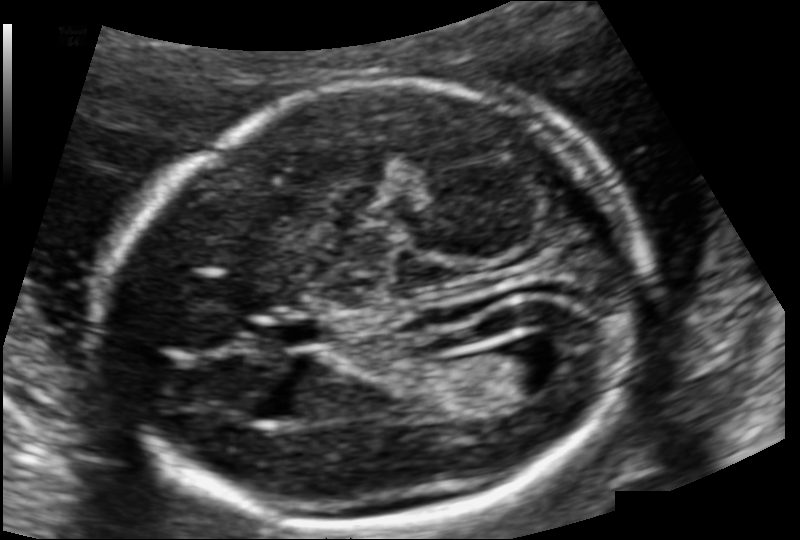
Fetal head ultrasound. Image width: 89.0 mm. Give [x1,y1,x2,y2] bounding boxes for each visible structure among: fetal head, CSP, LV.

Head: [111,83,641,530]
CSP: [273,316,330,349]
Lateral ventricle: [469,327,574,411]